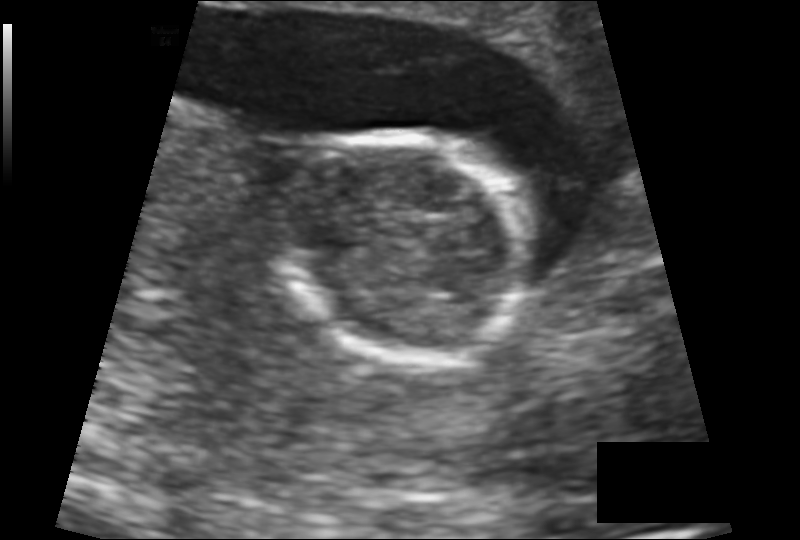
Fetal head ultrasound. Image width: 109.7 mm. Where is the fetal head?

Head bounding box: [273,133,532,361]